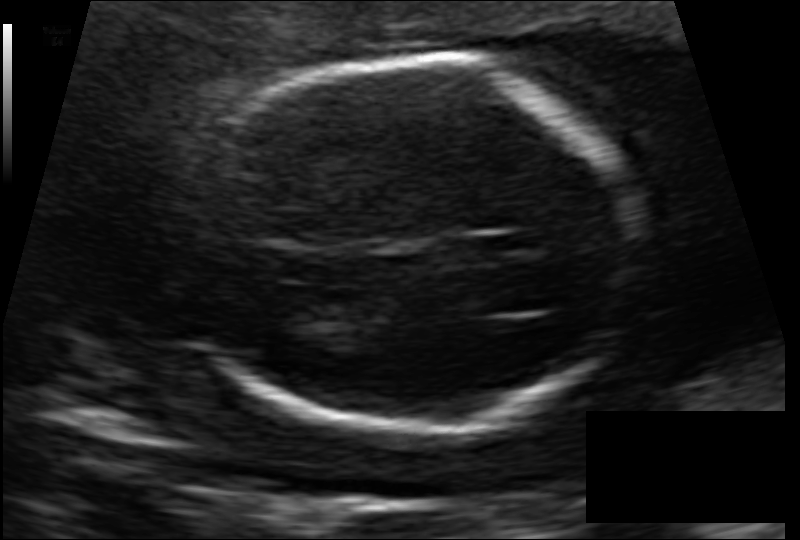
Fetal head ultrasound. Image width: 103.2 mm. Locate the fetal head.

Head: [191,57,636,439]